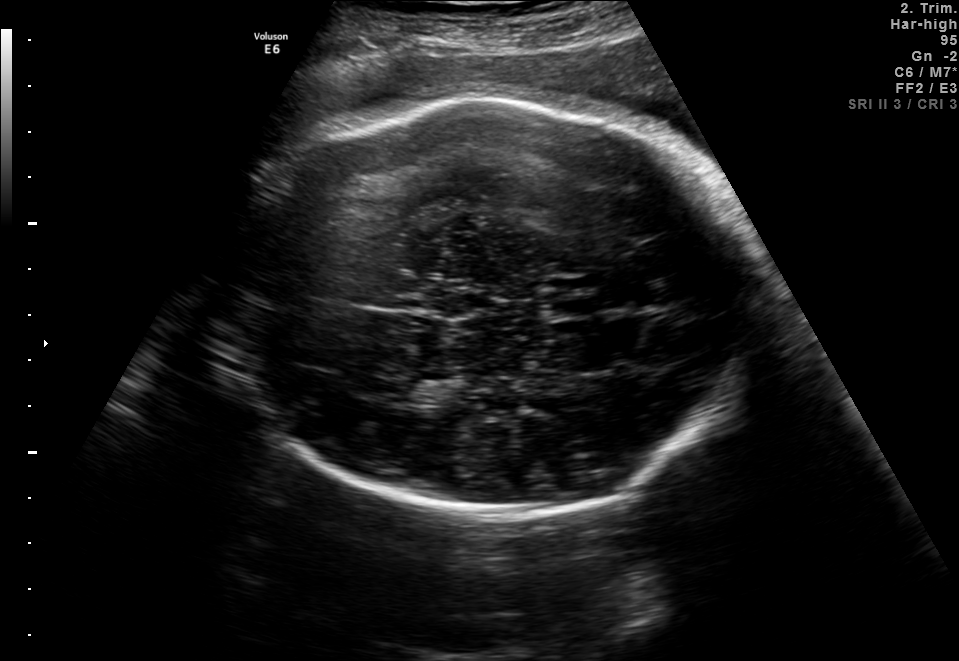
Fetal brain, trans-thalamic plane. Locate the fetal head.

Head: [214,99,757,514]